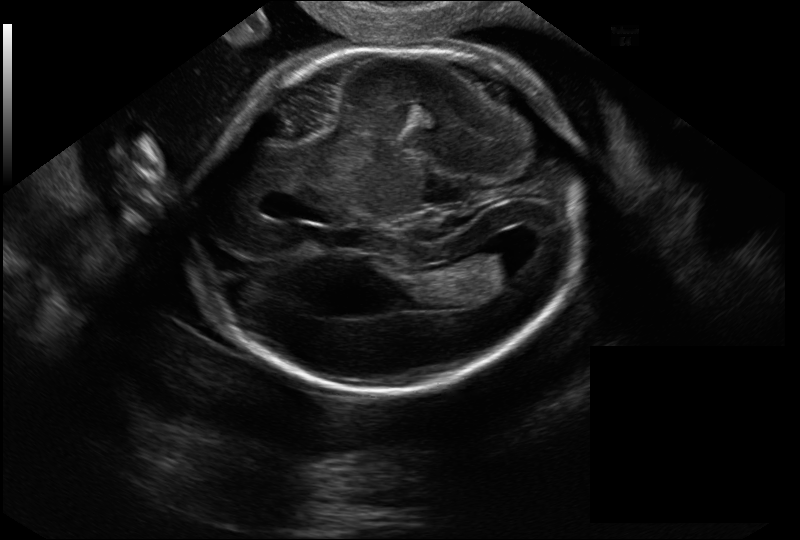
From this fetal ultrasound, estimate the head circumference (image width 115.6 mm).

Head circumference: 174.1 mm.